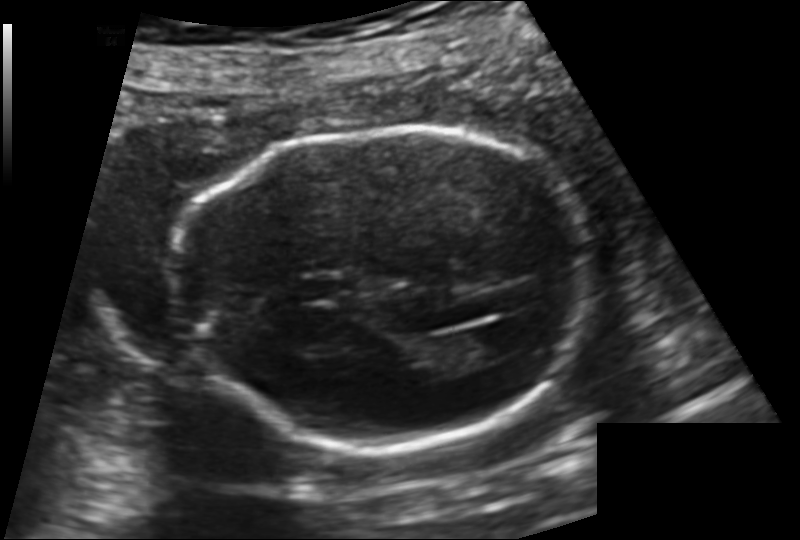
Estimate the fetal head circumference from this 2D ultrasound. Image width: 115.3 mm.

Head circumference: 172.1 mm.